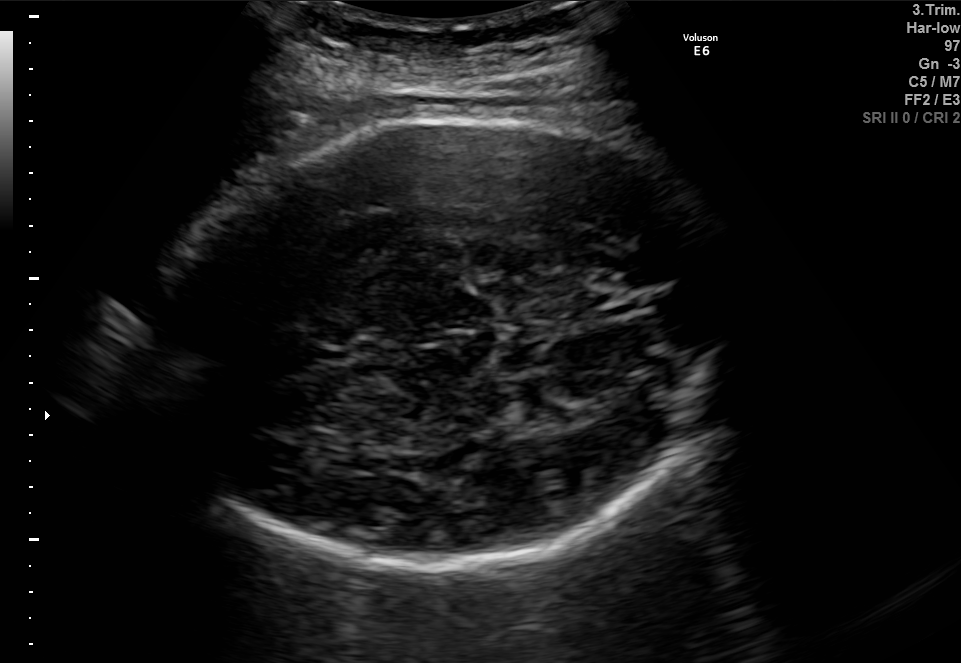
Fetal brain, trans-thalamic plane. Give [x1,y1,x2,y2] bounding boxes for each visible structure among: fetal head, CSP, LV.

Head: [147,111,734,564]